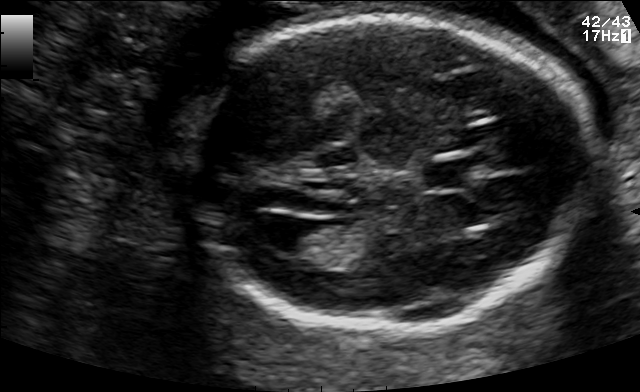
In this fetal brain, trans-ventricular plane, give the bounding box of the fetal head.

[173,14,605,337]